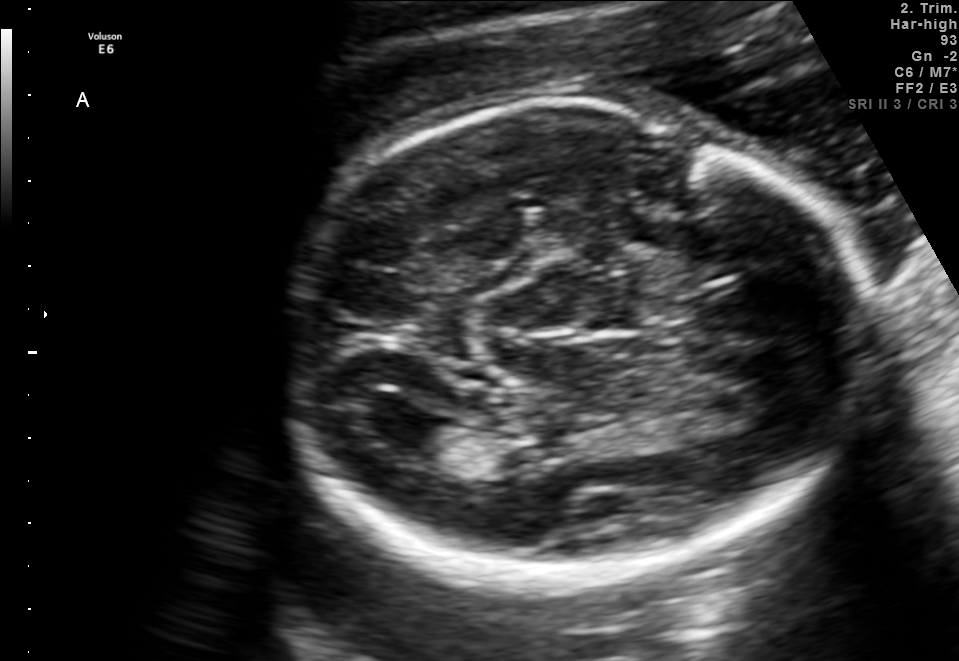
In this fetal brain, trans-ventricular plane, give the bounding box of the fetal head.

[271,101,880,598]